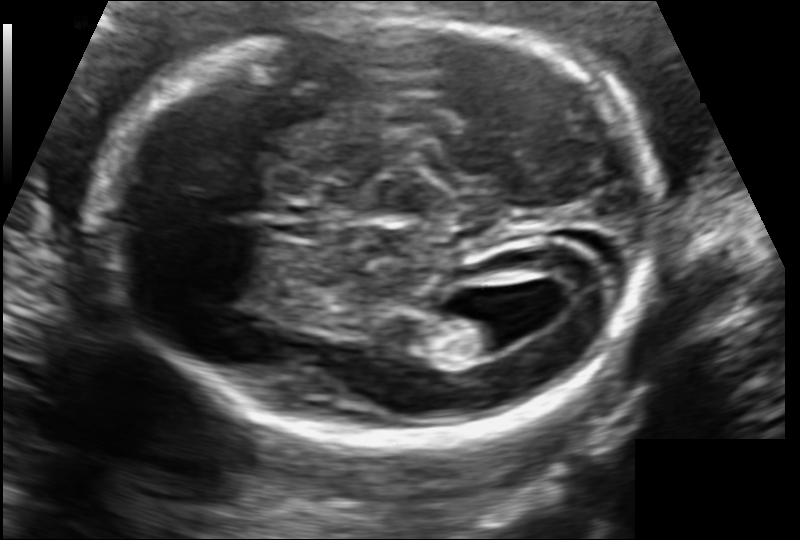
What is the fetal head circumference? Image width is 87.0 mm.

172.9 mm